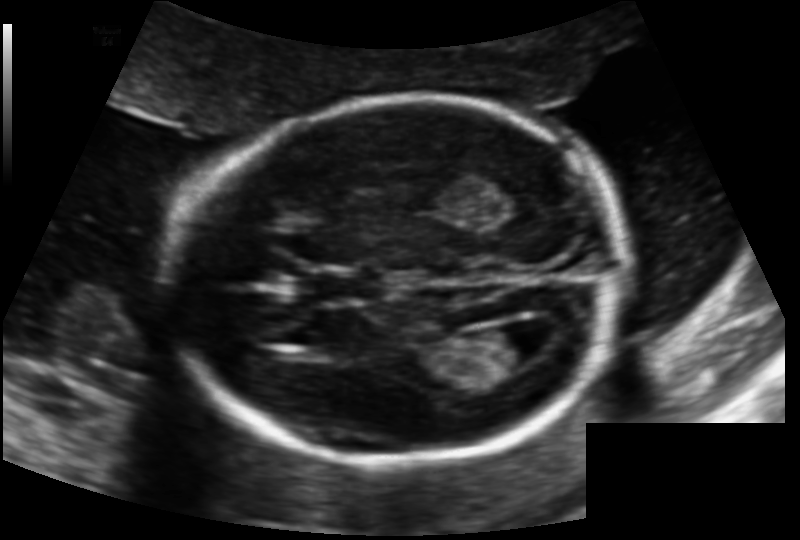
Estimate the fetal head circumference from this 2D ultrasound. Image width: 104.9 mm.

Head circumference: 174.9 mm.